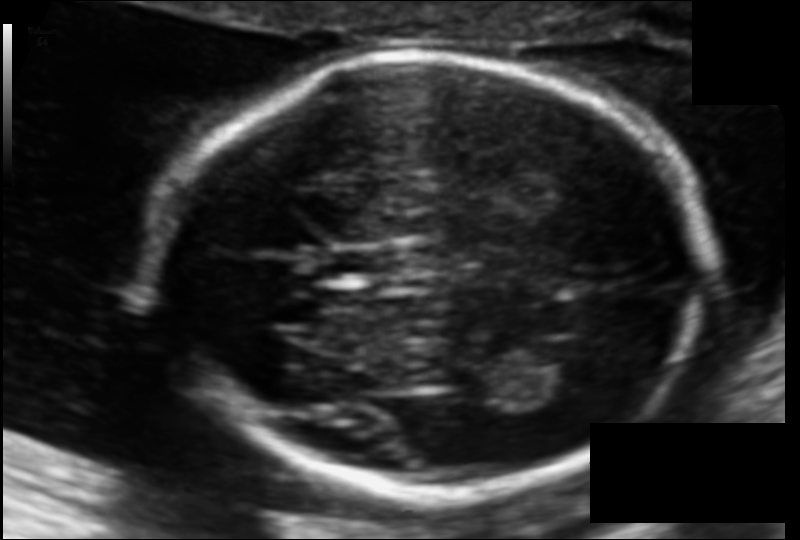
In this fetal head ultrasound, give the bounding box of the lateral ventricle. Image width: 86.8 mm.

[519,337,601,398]